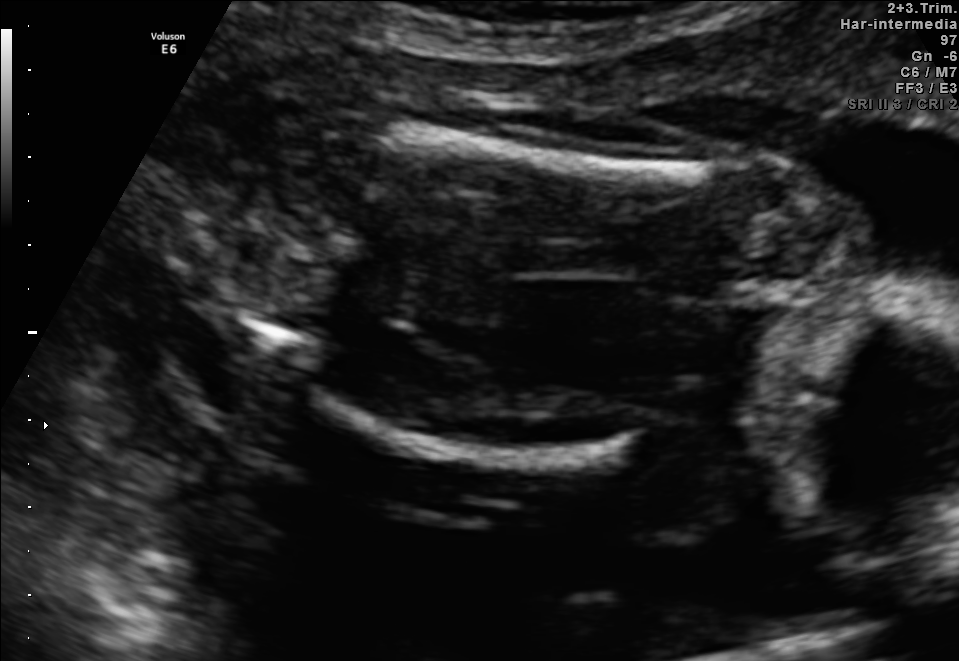
Identify the standard plane in this ultrasound image: fetal abdomen, fetal brain, fetal femur, fetal thorax, maternal cervix, or other. If it's fetal brain and one of the three standard brain planes (trans-thalamic, trans-cerebellum, trans-ventricular), name which.

Fetal femur